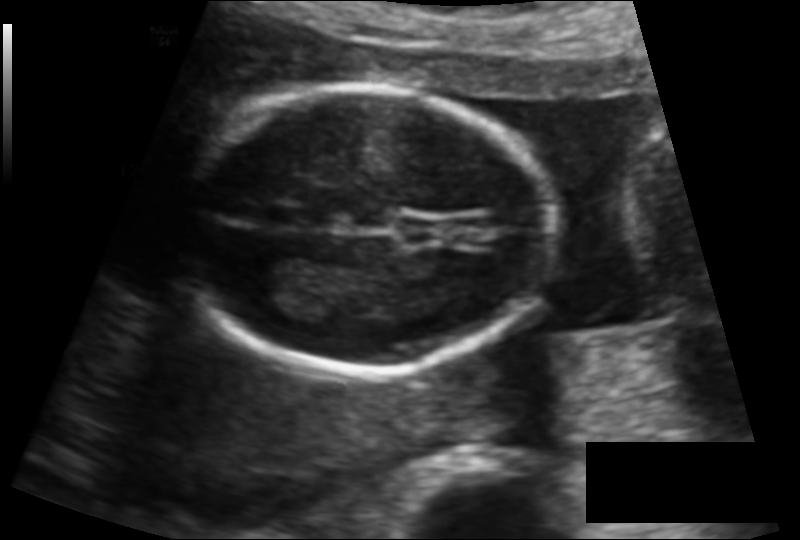
Fetal head ultrasound. Image width: 93.2 mm. Locate the fetal head and, if visible, the cavum septum pellucidum (CSP) and lateral ventricle (LV). Give bounding boxes as [x1,y1,x2,y2].

Head: [176,87,551,372]